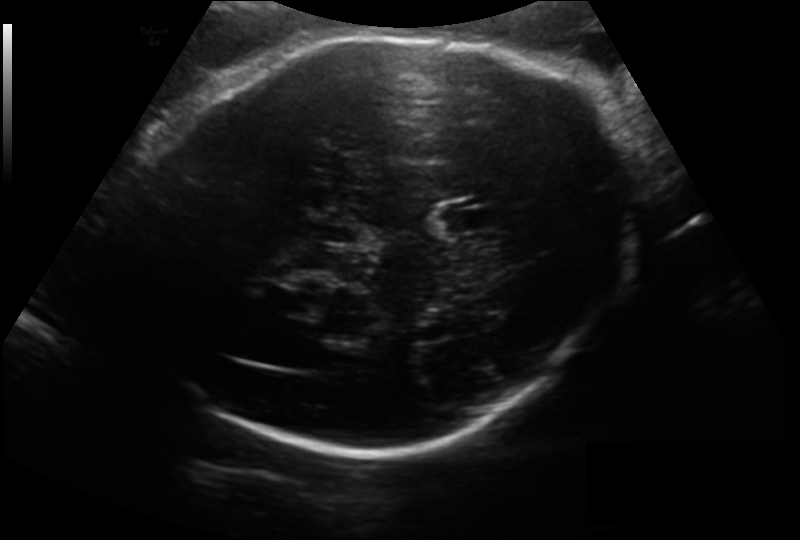
Fetal head ultrasound. Image width: 160.1 mm. Locate the cavum septum pellucidum.

CSP: [436,197,503,238]